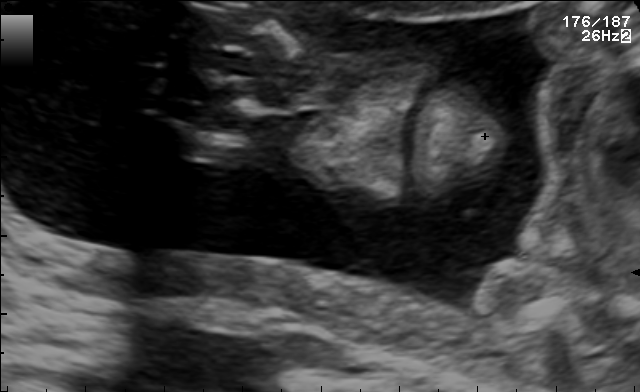
Classify this ultrasound image as one of these — fetal abdomen, fetal brain, fetal femur, fetal thorax, maternal cervix, or other. If it's fetal brain and one of the three standard brain planes (trans-thalamic, trans-cerebellum, trans-ventricular), name which.

Other